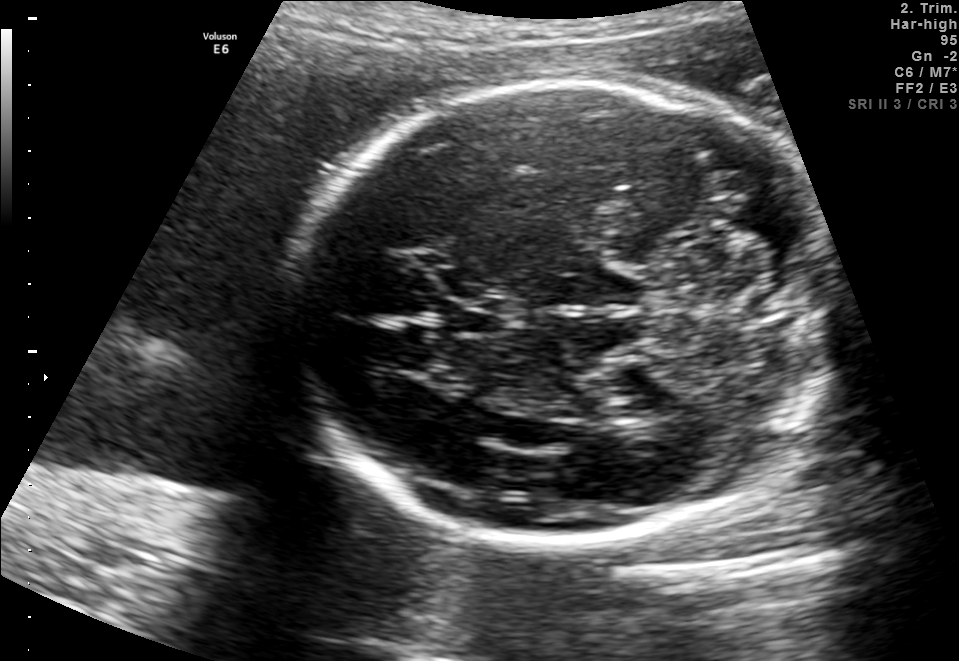
Fetal brain, trans-cerebellum plane. Give [x1,y1,x2,y2] bounding boxes for each visible structure among: fetal head, CSP, LV.

Head: [296,83,835,546]
CSP: [447,298,508,335]